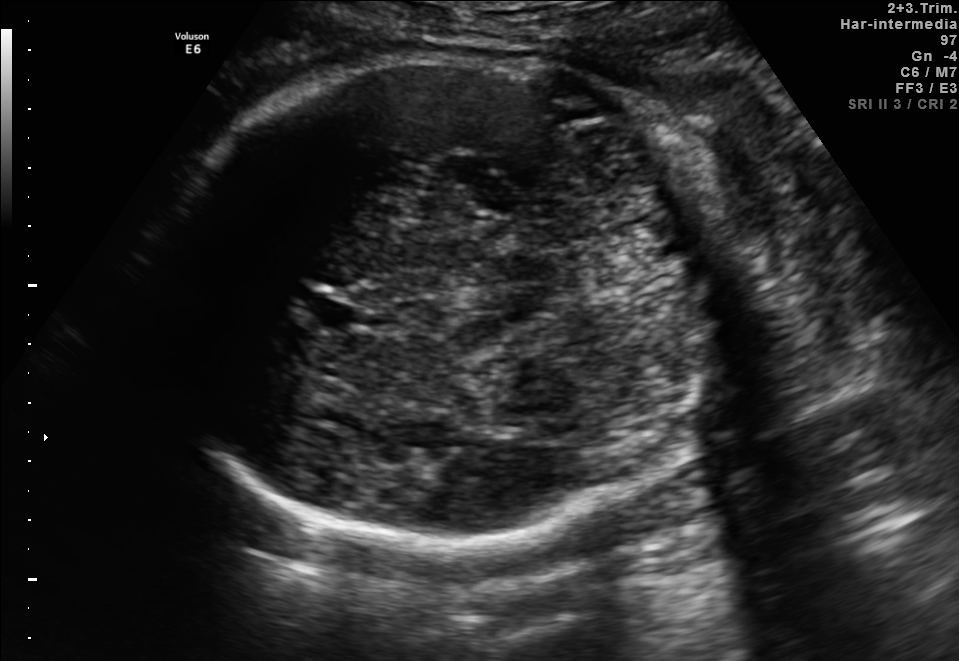
Fetal brain, trans-thalamic plane. Where is the cavum septum pellucidum?

CSP bounding box: [308,294,359,335]